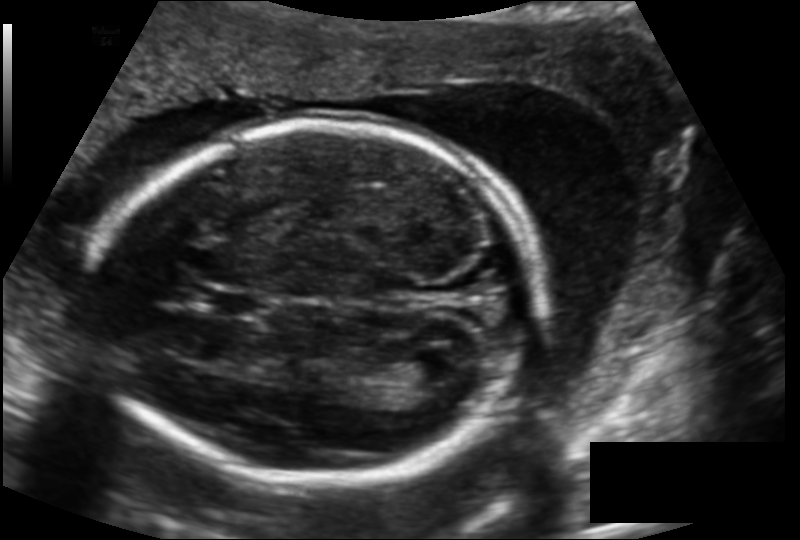
In this fetal head ultrasound, give the bounding box of the fetal head. Image width: 114.6 mm.

[93,122,535,485]